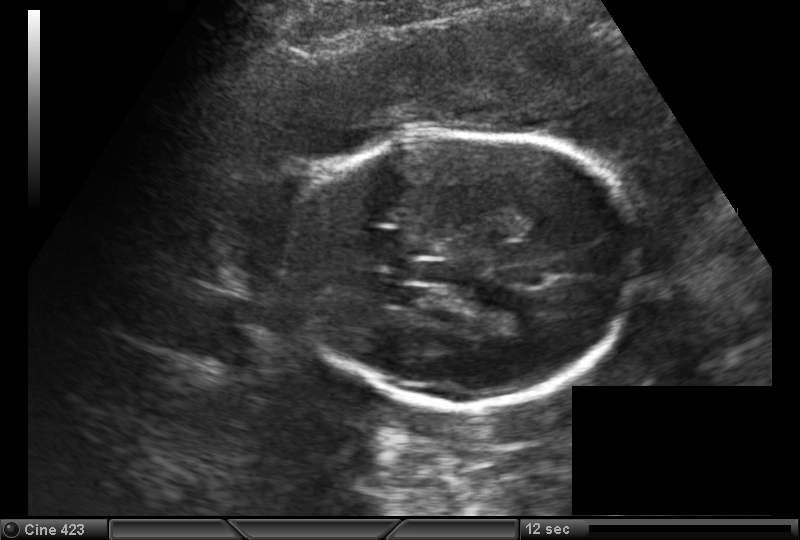
From this fetal ultrasound, estimate the head circumference (image width 138.2 mm).

Head circumference: 177.0 mm.